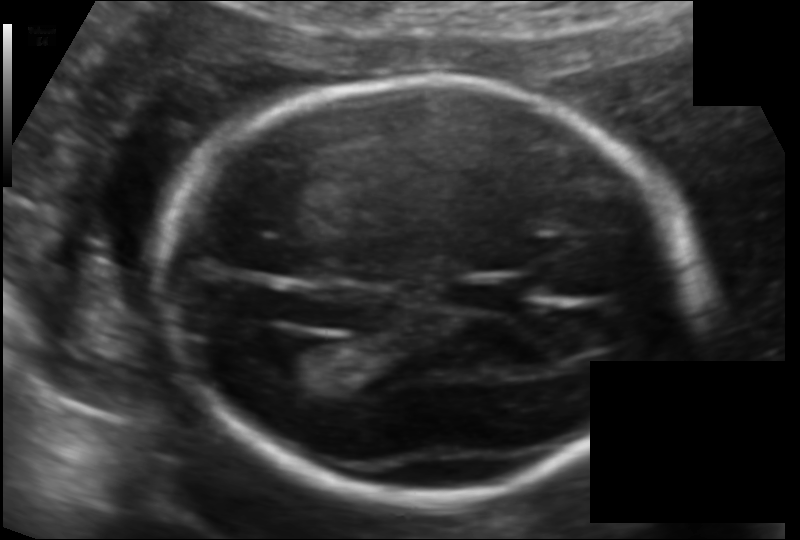
In this fetal head ultrasound, give the bounding box of the lateral ventricle. Image width: 94.6 mm.

[266,333,333,383]